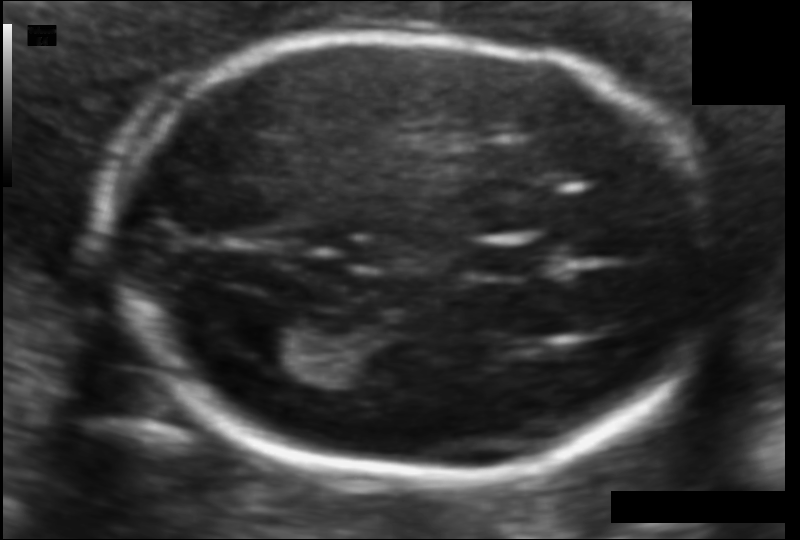
In this fetal head ultrasound, give the bounding box of the fetal head. Image width: 75.5 mm.

[107,35,720,477]